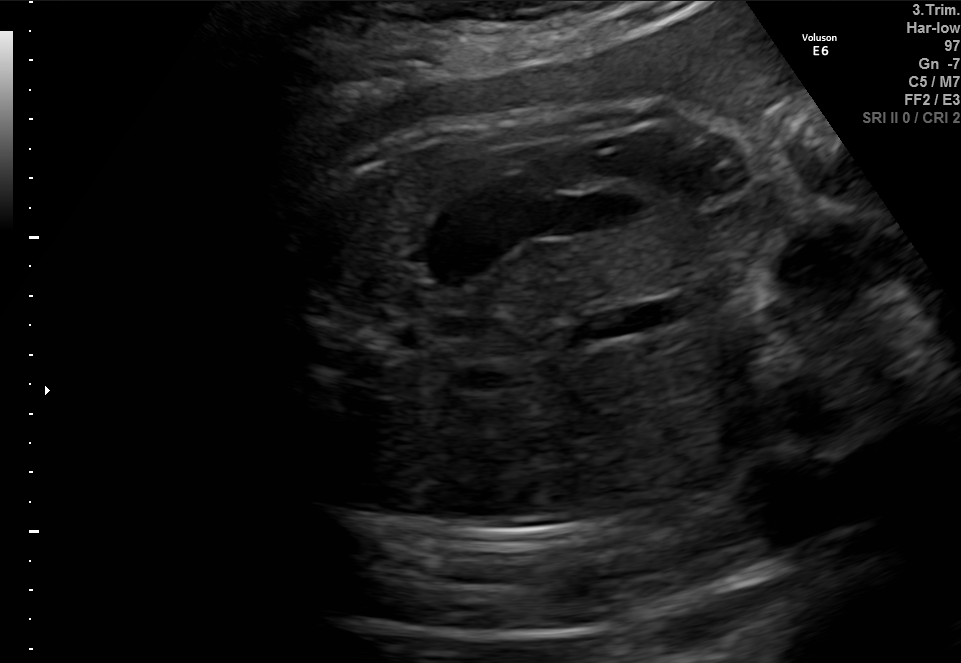
This is a 2D ultrasound frame. Does it show fetal abdomen, fetal brain, fetal femur, fetal thorax, maternal cervix, or other? If it's fetal brain and one of the three standard brain planes (trans-thalamic, trans-cerebellum, trans-ventricular), name which.

Fetal abdomen